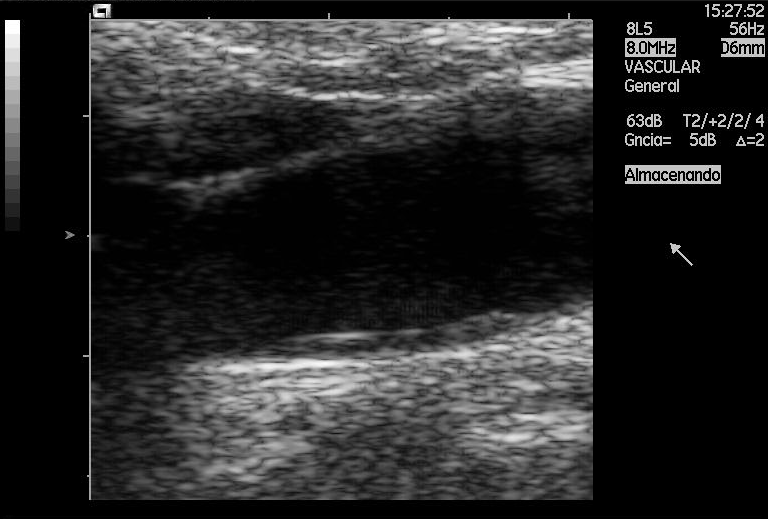
Identify the standard plane in this ultrasound image: fetal abdomen, fetal brain, fetal femur, fetal thorax, maternal cervix, or other. If it's fetal brain and one of the three standard brain planes (trans-thalamic, trans-cerebellum, trans-ventricular), name which.

Other